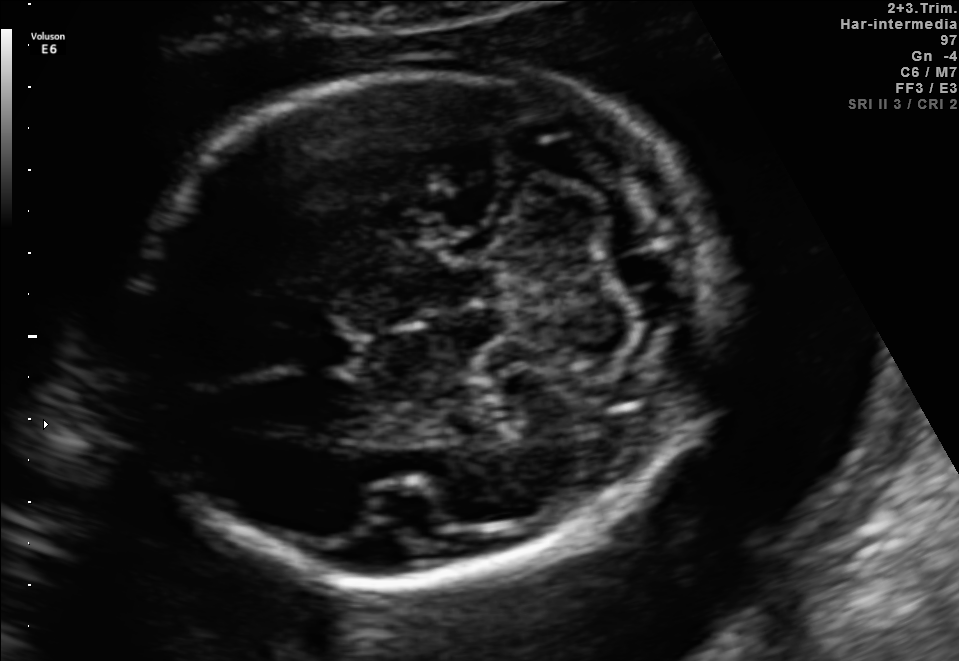
In this fetal brain, trans-cerebellum plane, give the bounding box of the fetal head.

[128,66,717,583]